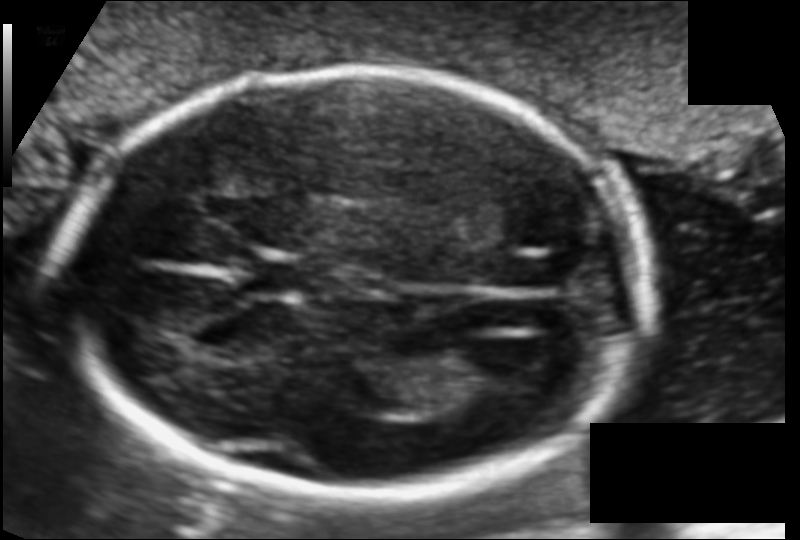
From this fetal ultrasound, estimate the head circumference (image width 87.9 mm).

Head circumference: 179.6 mm.